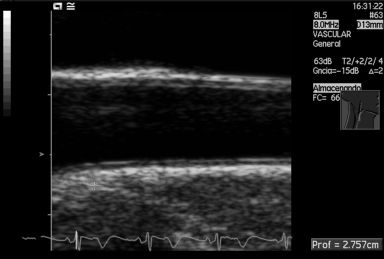
Classify this ultrasound image as one of these — fetal abdomen, fetal brain, fetal femur, fetal thorax, maternal cervix, or other. If it's fetal brain and one of the three standard brain planes (trans-thalamic, trans-cerebellum, trans-ventricular), name which.

Other